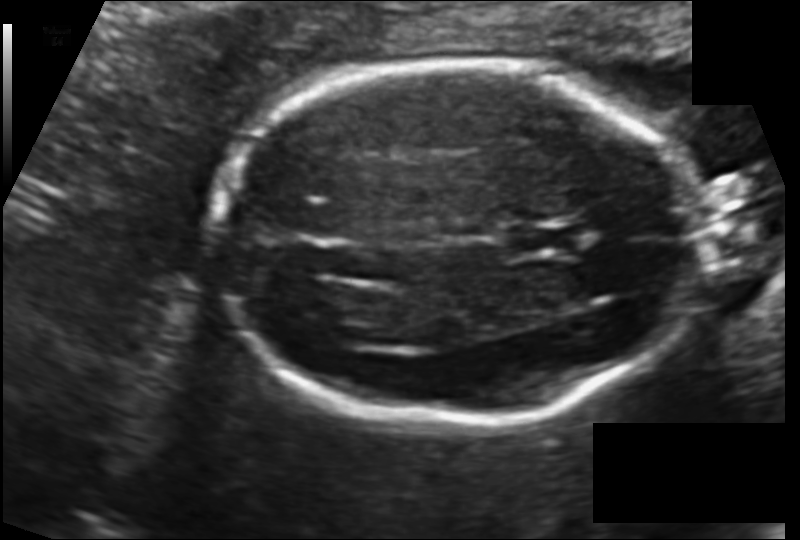
What is the fetal head circumference? Image width is 98.3 mm.

169.3 mm